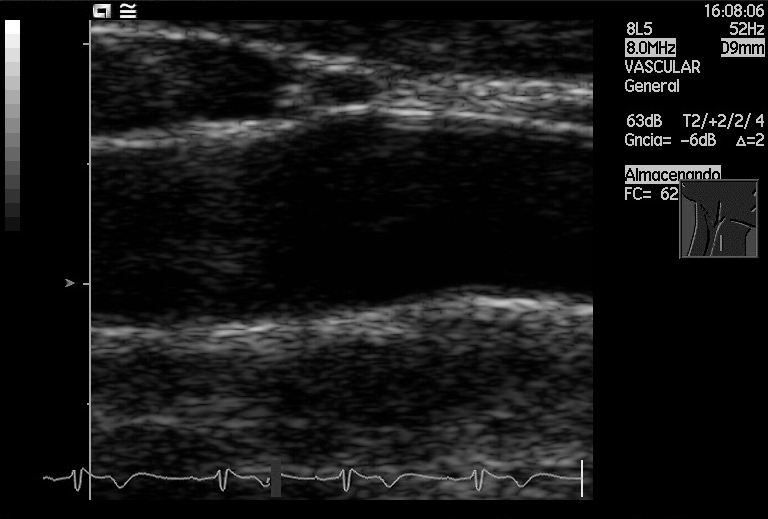
Which standard ultrasound plane is shown: fetal abdomen, fetal brain, fetal femur, fetal thorax, maternal cervix, or other? If it's fetal brain and one of the three standard brain planes (trans-thalamic, trans-cerebellum, trans-ventricular), name which.

Other